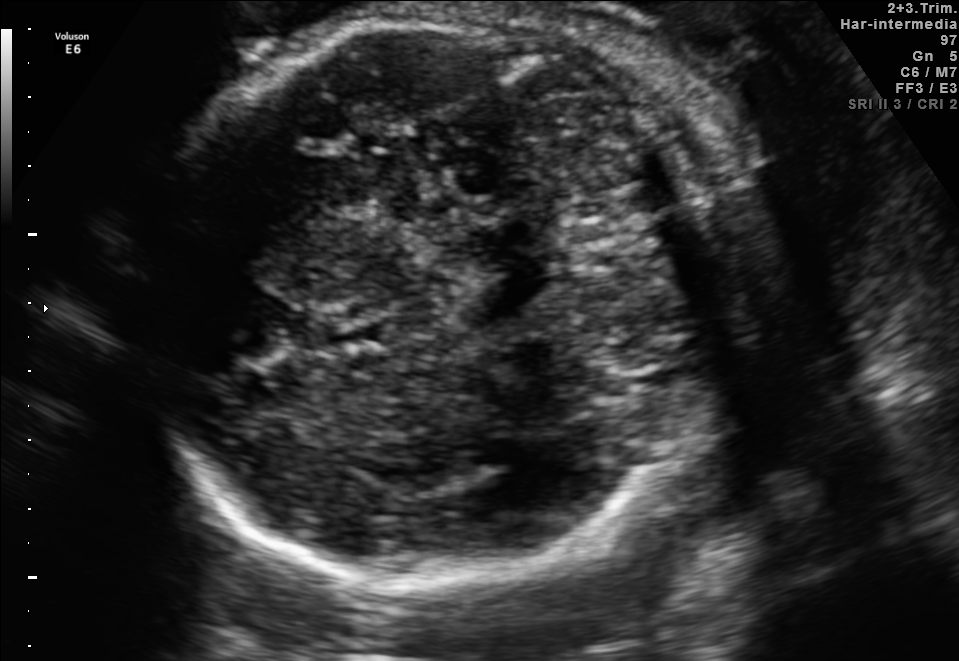
Fetal brain, trans-cerebellum plane. Give [x1,y1,x2,y2] bounding boxes for each visible structure among: fetal head, CSP, LV.

Head: [136,3,763,584]